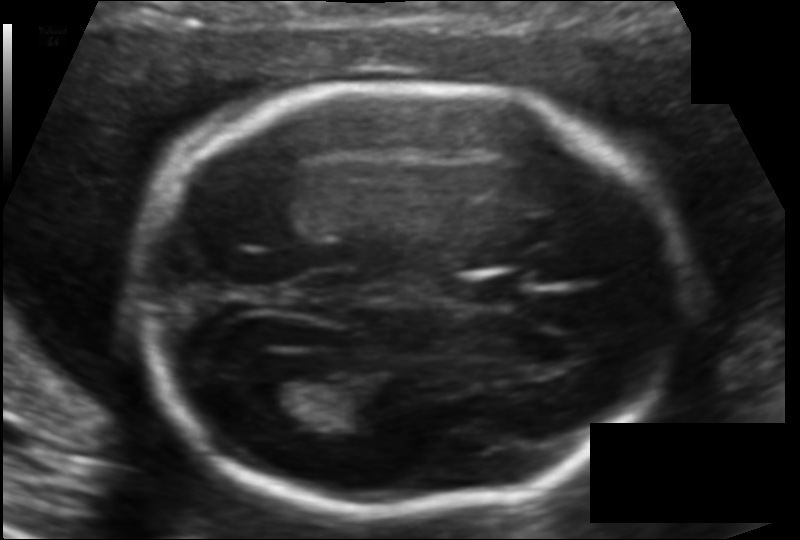
What is the fetal head circumference? Image width is 94.1 mm.

186.6 mm